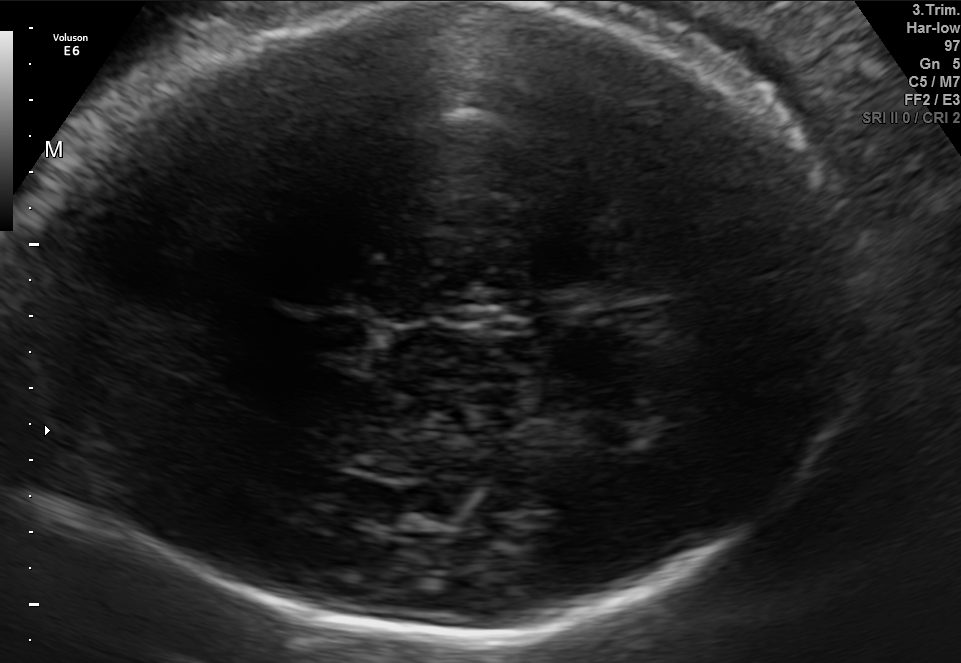
Fetal brain, trans-thalamic plane. Locate the fetal head.

Head: [5,3,854,636]